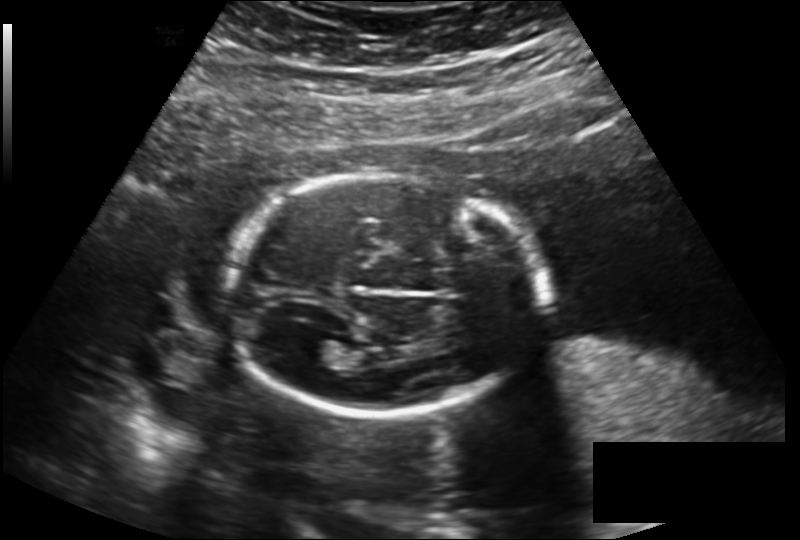
In this fetal head ultrasound, give bounding boxes for the head outline, cavum septum pellucidum (CSP), and lateral ventricle (LV), where visible. Image width: 150.8 mm.

Head: [224,173,546,413]
Lateral ventricle: [295,335,340,367]